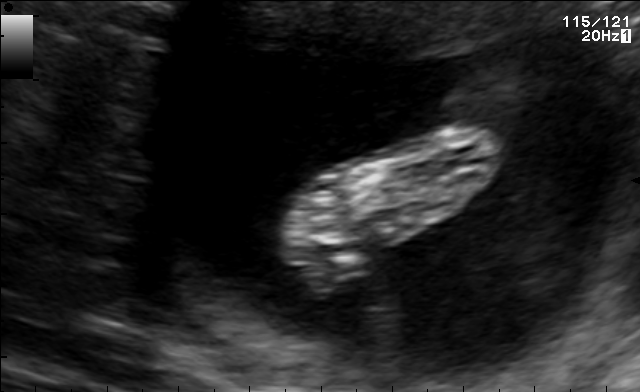
This is a 2D ultrasound frame. Does it show fetal abdomen, fetal brain, fetal femur, fetal thorax, maternal cervix, or other? If it's fetal brain and one of the three standard brain planes (trans-thalamic, trans-cerebellum, trans-ventricular), name which.

Other